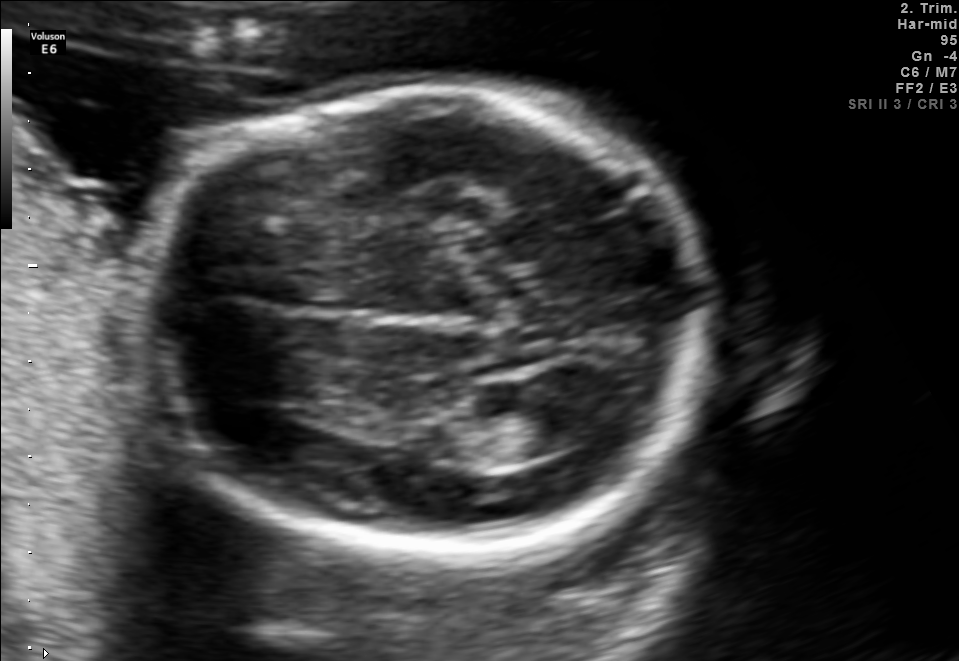
Fetal brain, trans-ventricular plane. Locate the fetal head.

Head: [135,77,730,570]